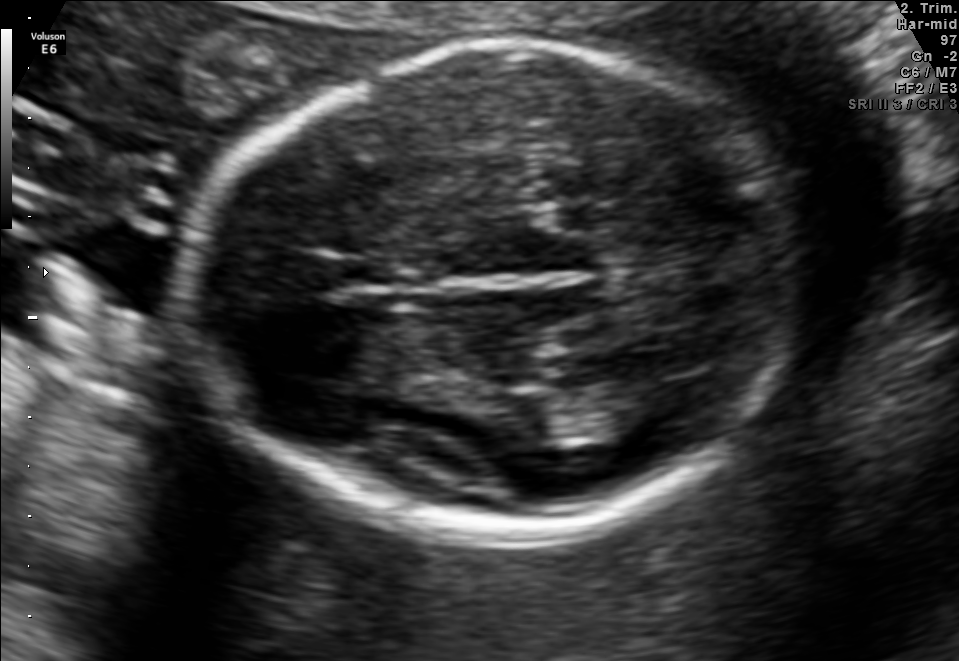
Classify this ultrasound image as one of these — fetal abdomen, fetal brain, fetal femur, fetal thorax, maternal cervix, or other. If it's fetal brain and one of the three standard brain planes (trans-thalamic, trans-cerebellum, trans-ventricular), name which.

Fetal brain (trans-thalamic plane)